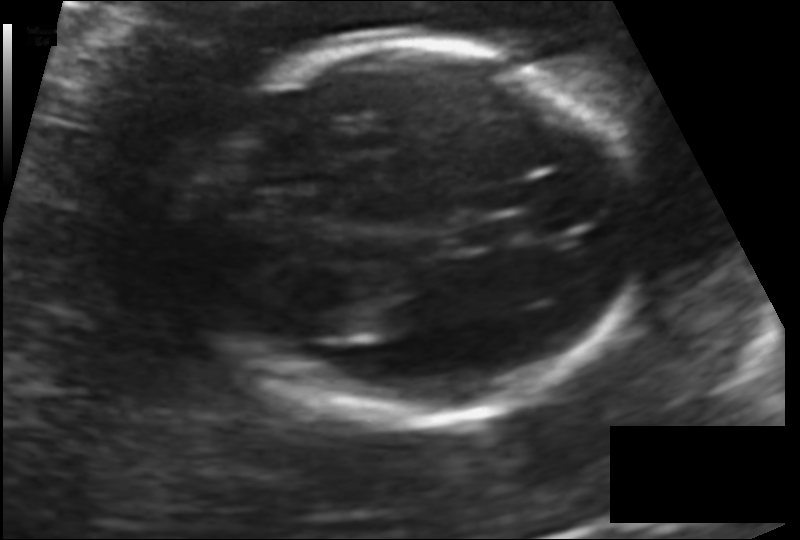
What is the fetal head circumference? Image width is 104.5 mm.

173.2 mm